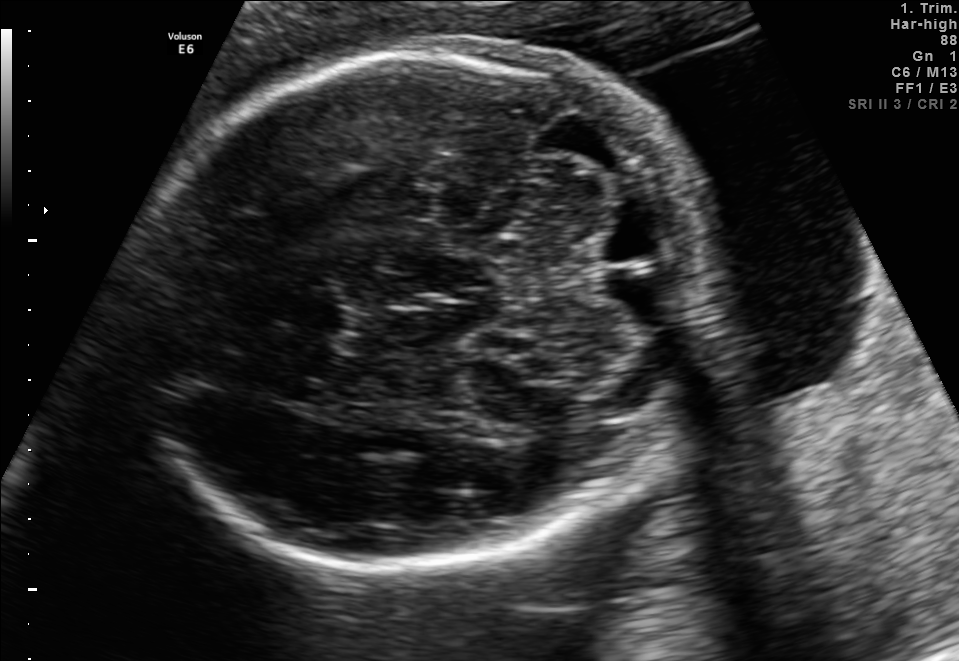
Fetal brain, trans-cerebellum plane. Locate the fetal head and, if visible, the cavum septum pellucidum (CSP) and lateral ventricle (LV). Give bounding boxes as [x1,y1,x2,y2].

Head: [128,43,717,566]